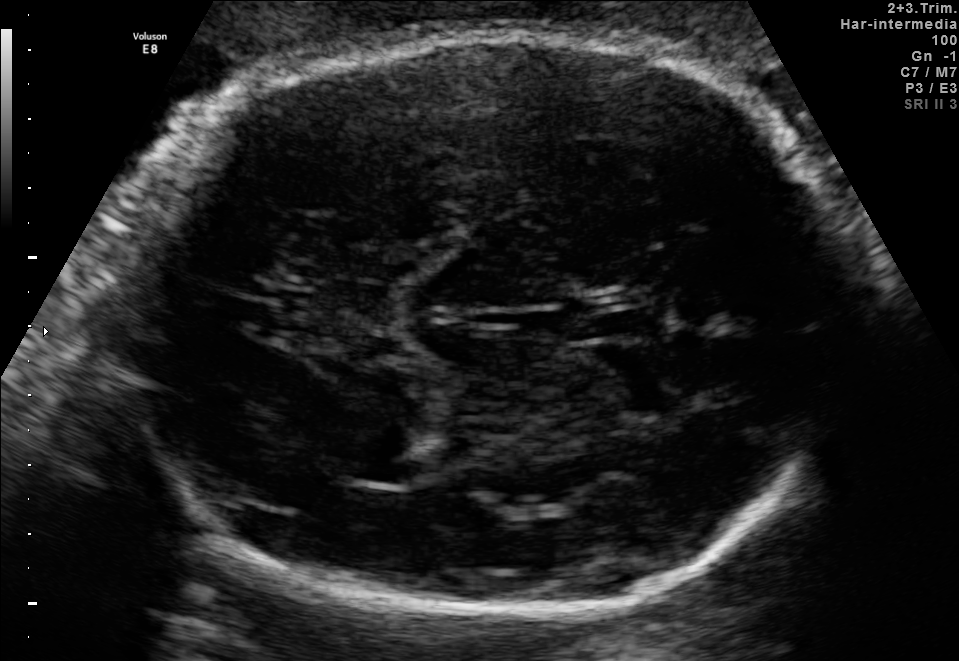
Fetal brain, trans-thalamic plane. Give [x1,y1,x2,y2] bounding boxes for each visible structure among: fetal head, CSP, LV.

Head: [117,34,854,617]
CSP: [581,307,639,342]
Lateral ventricle: [346,451,419,489]